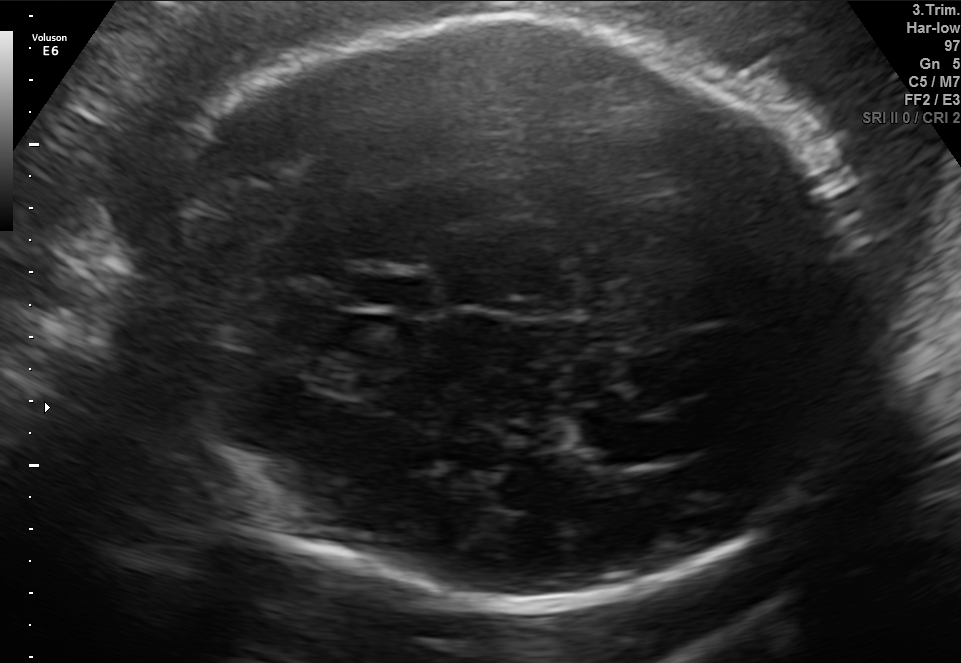
Fetal brain, trans-thalamic plane. Where is the cavum septum pellucidum?

CSP bounding box: [356,274,431,312]